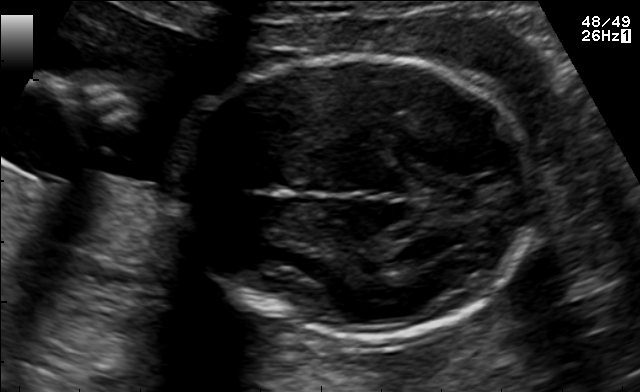
In this fetal brain, trans-thalamic plane, give bounding boxes for the head outline, cavum septum pellucidum (CSP), and lateral ventricle (LV), where visible.

Head: [182,56,537,340]